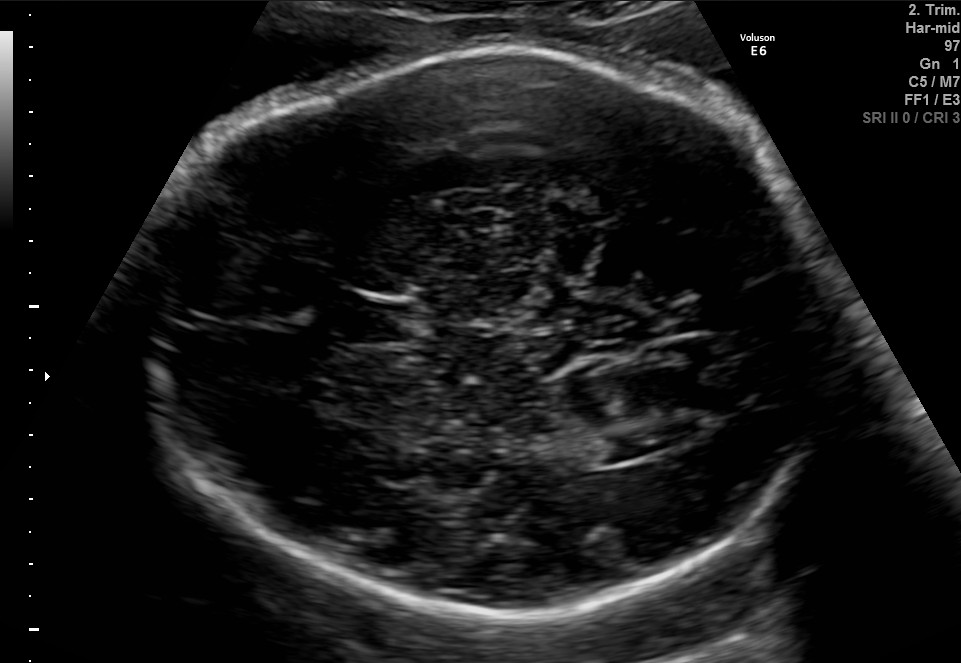
In this fetal brain, trans-ventricular plane, give the bounding box of the cavum septum pellucidum.

[342,301,410,343]